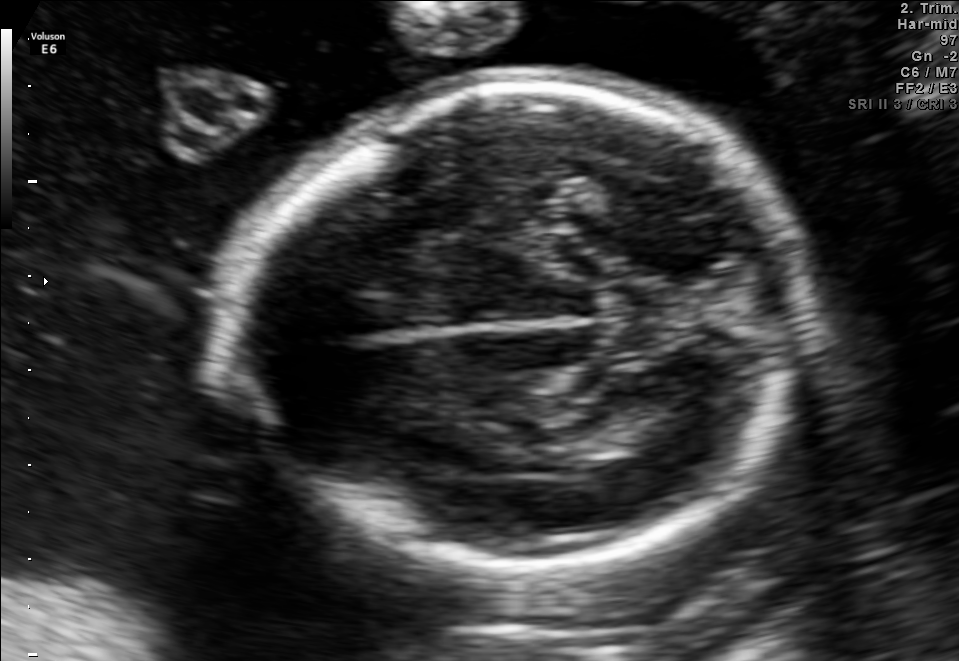
In this fetal brain, trans-thalamic plane, give the bounding box of the fetal head.

[239,81,816,570]